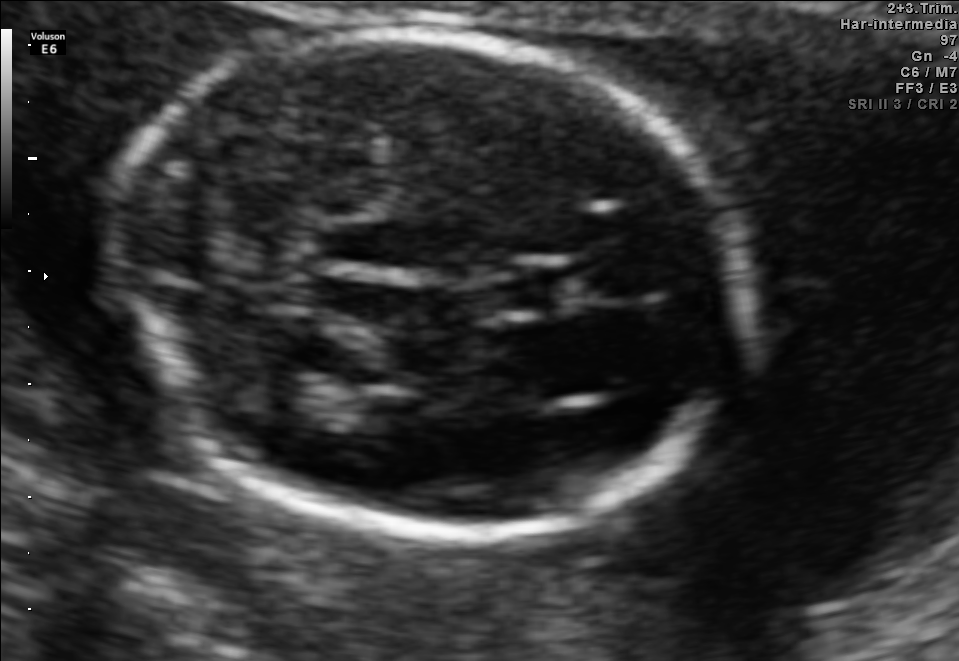
Fetal brain, trans-thalamic plane. Where is the lateral ventricle?

Lateral ventricle bounding box: [244,360,342,421]